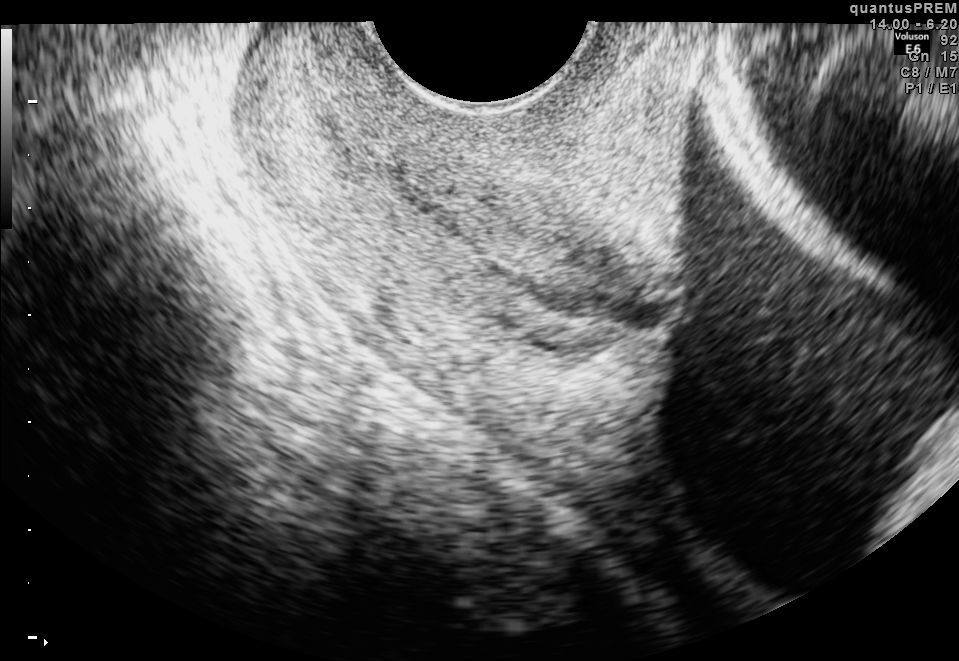
Classify this ultrasound image as one of these — fetal abdomen, fetal brain, fetal femur, fetal thorax, maternal cervix, or other. If it's fetal brain and one of the three standard brain planes (trans-thalamic, trans-cerebellum, trans-ventricular), name which.

Maternal cervix